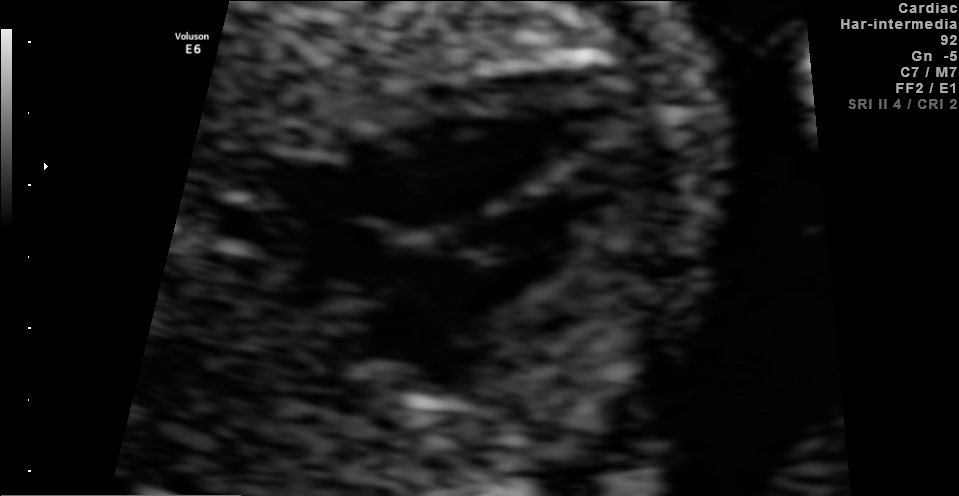
Identify the standard plane in this ultrasound image: fetal abdomen, fetal brain, fetal femur, fetal thorax, maternal cervix, or other. If it's fetal brain and one of the three standard brain planes (trans-thalamic, trans-cerebellum, trans-ventricular), name which.

Fetal thorax